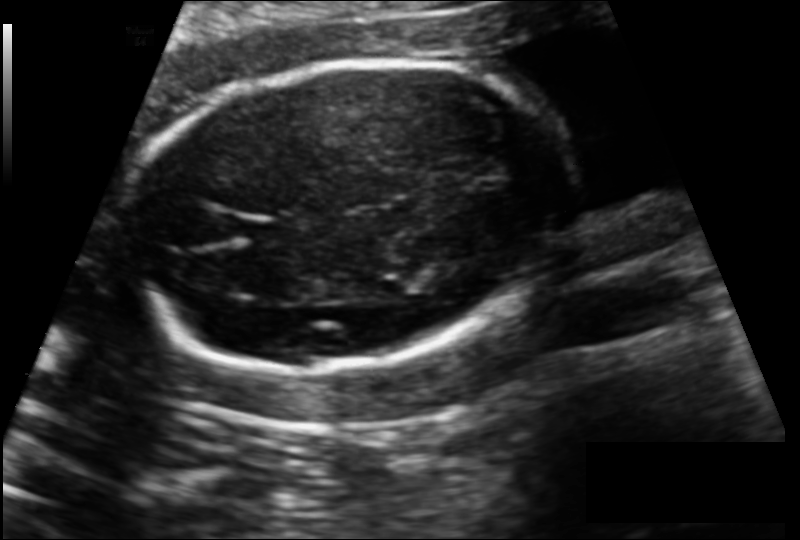
Fetal head ultrasound. Image width: 111.1 mm. Locate the fetal head and, if visible, the cavum septum pellucidum (CSP) and lateral ventricle (LV). Give bounding boxes as [x1,y1,x2,y2].

Head: [124,59,569,370]